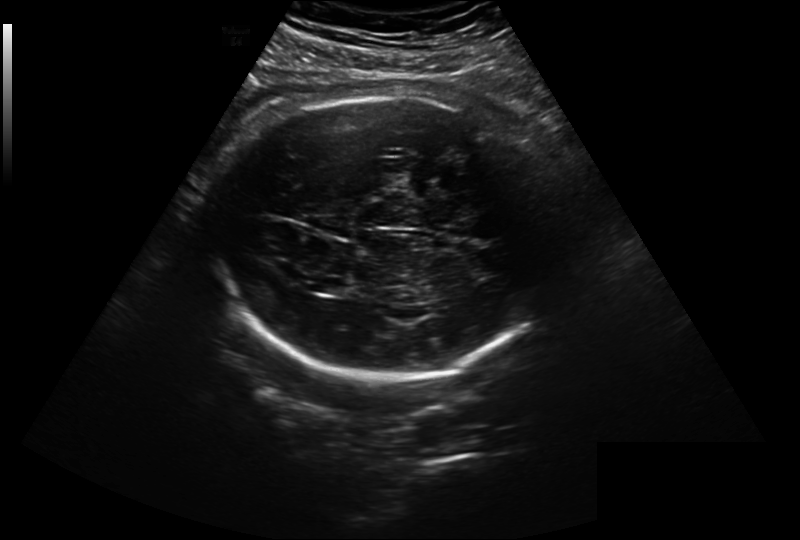
In this fetal head ultrasound, give the bounding box of the lateral ventricle. Image width: 239.2 mm.

[314,276,352,296]